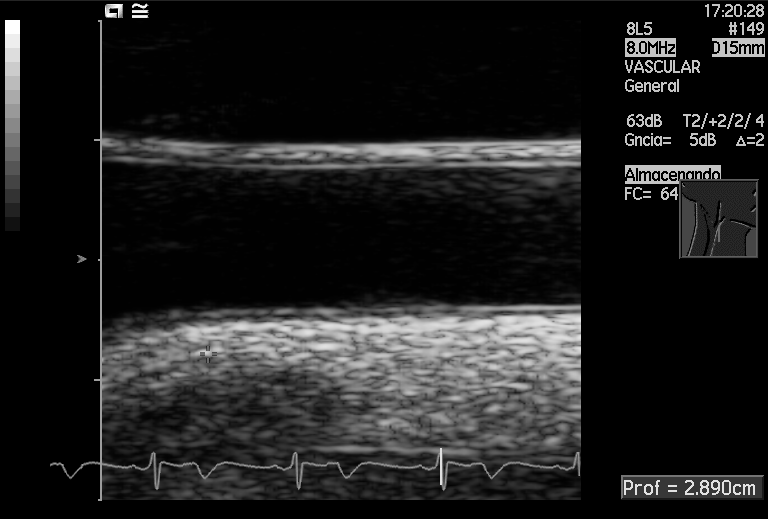
Identify the standard plane in this ultrasound image: fetal abdomen, fetal brain, fetal femur, fetal thorax, maternal cervix, or other. If it's fetal brain and one of the three standard brain planes (trans-thalamic, trans-cerebellum, trans-ventricular), name which.

Other